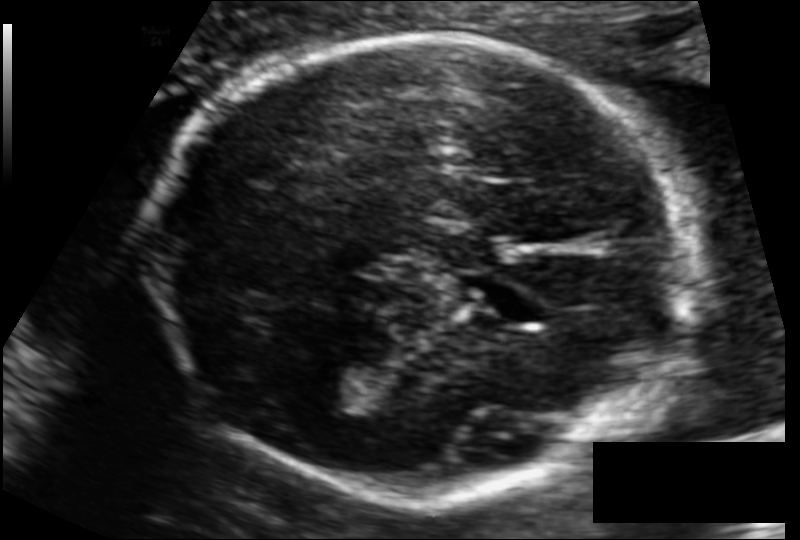
Measure the fetal head circumference shown in this ultrasound image. Image width: 89.9 mm.

Head circumference: 184.4 mm.